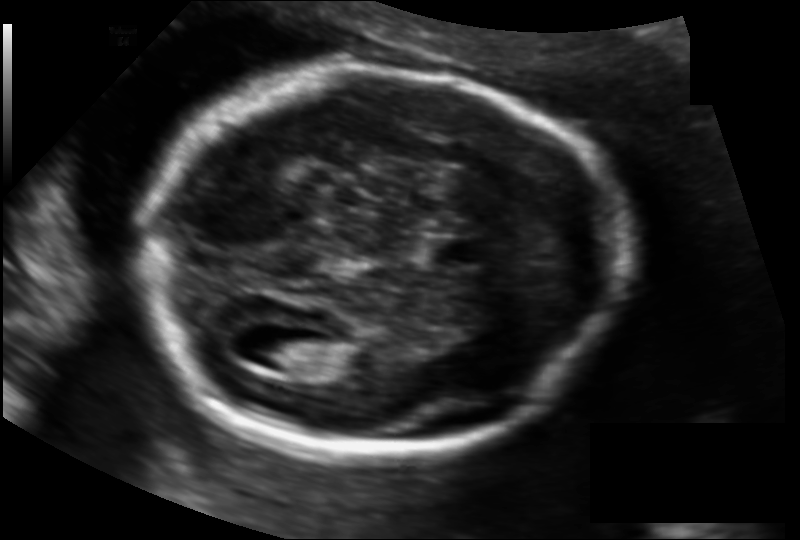
What is the fetal head circumference? Image width is 102.3 mm.

175.9 mm